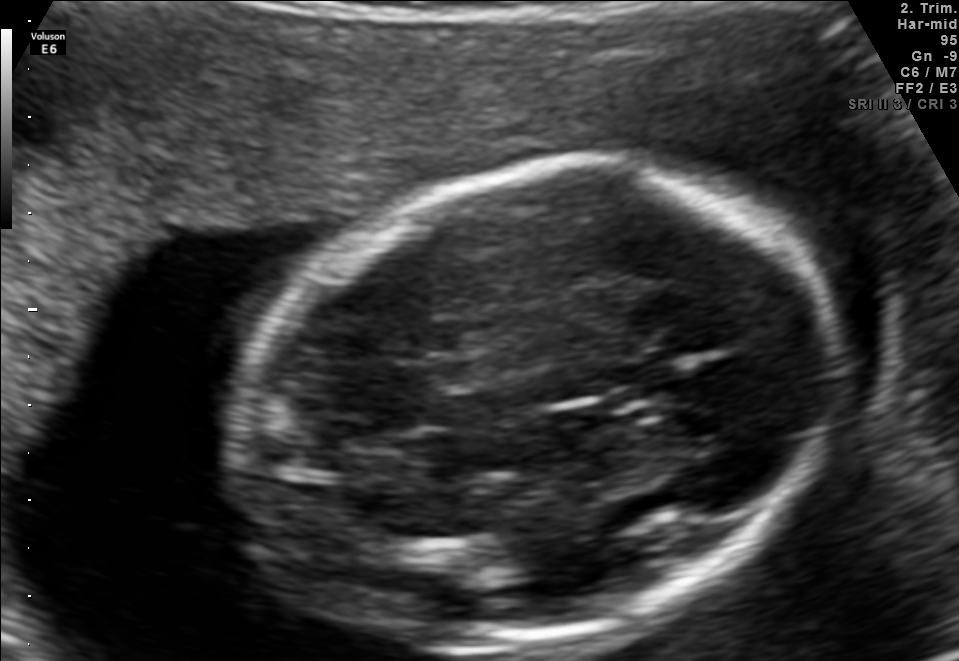
Fetal brain, trans-thalamic plane. Give [x1,y1,x2,y2] bounding boxes for each visible structure among: fetal head, CSP, LV.

Head: [232,155,839,654]